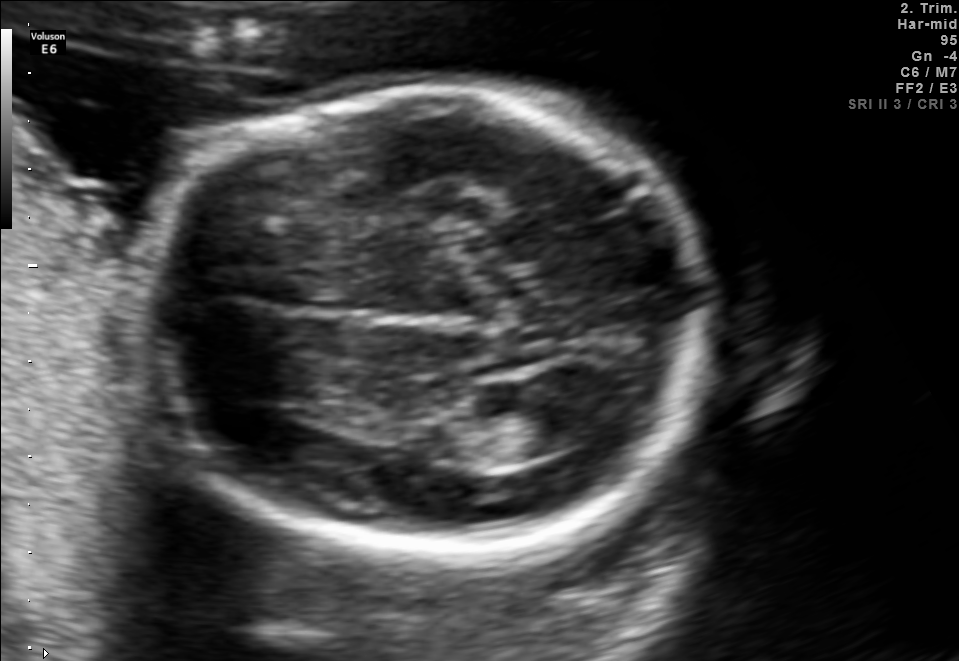
In this fetal brain, trans-ventricular plane, give the bounding box of the fetal head.

[135,77,730,570]